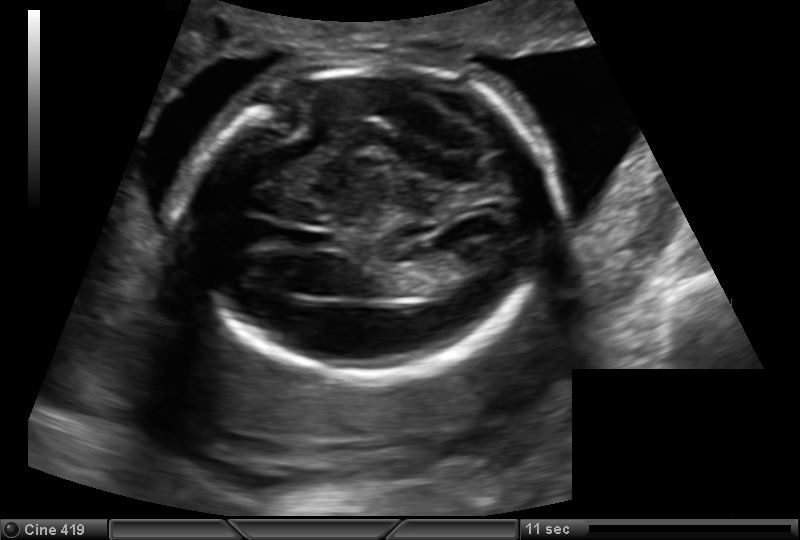
In this fetal head ultrasound, give the bounding box of the fetal head. Image width: 122.2 mm.

[191,62,547,373]